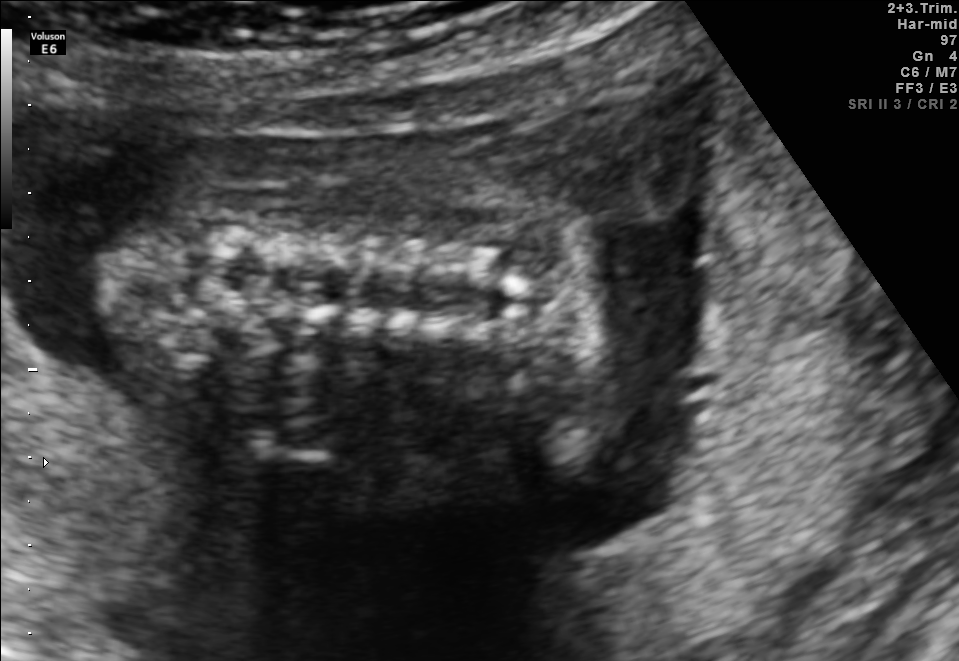
This is a 2D ultrasound frame. Does it show fetal abdomen, fetal brain, fetal femur, fetal thorax, maternal cervix, or other? If it's fetal brain and one of the three standard brain planes (trans-thalamic, trans-cerebellum, trans-ventricular), name which.

Other